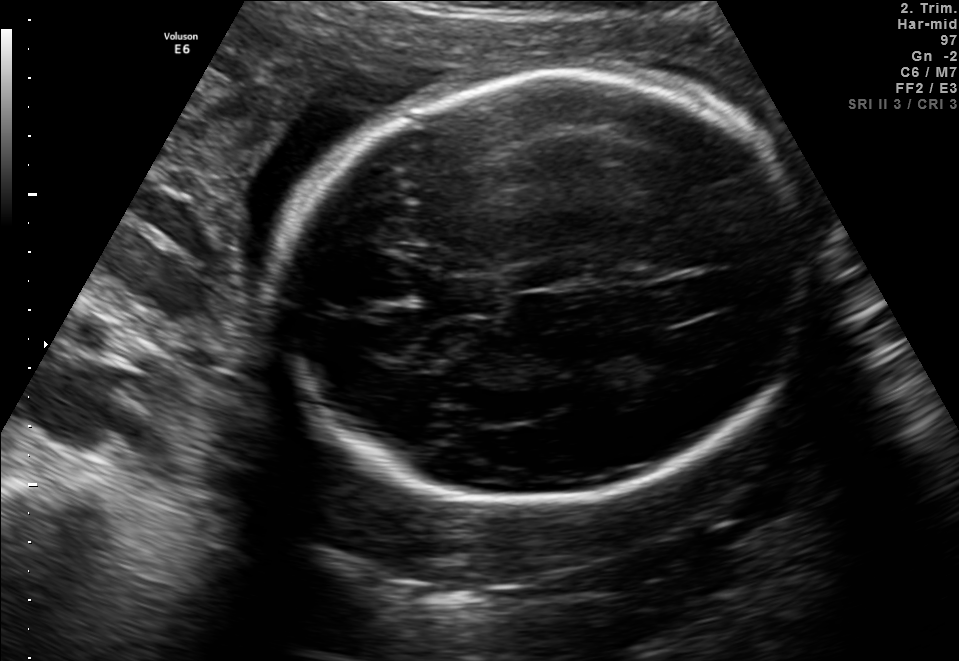
Fetal brain, trans-ventricular plane. Where is the fetal head?

Head bounding box: [263,66,822,517]